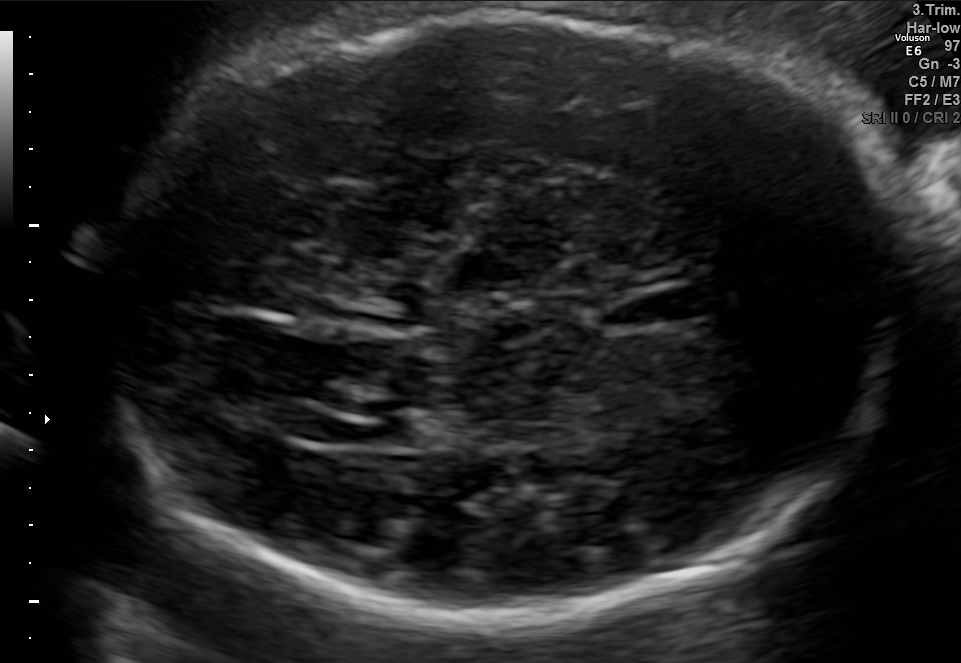
In this fetal brain, trans-ventricular plane, give bounding boxes for the head outline, cavum septum pellucidum (CSP), and lateral ventricle (LV), where visible.

Head: [90,11,917,630]